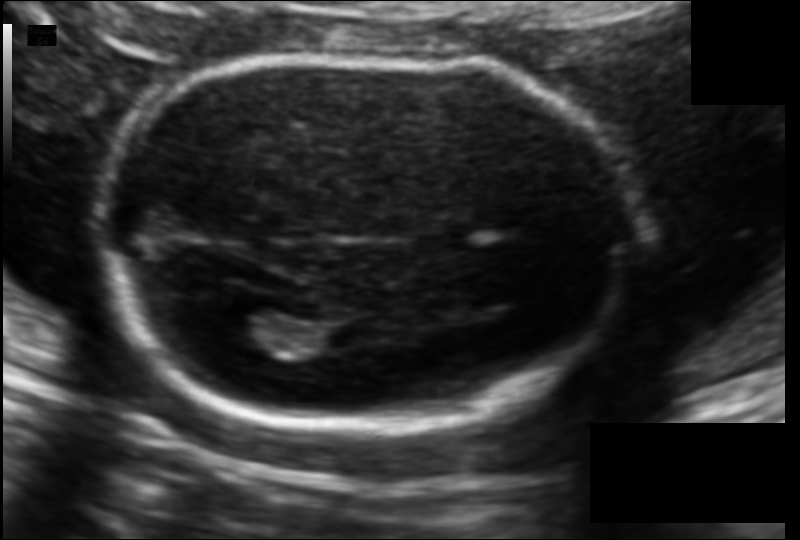
Estimate the fetal head circumference from this 2D ultrasound. Image width: 90.5 mm.

Head circumference: 170.1 mm.